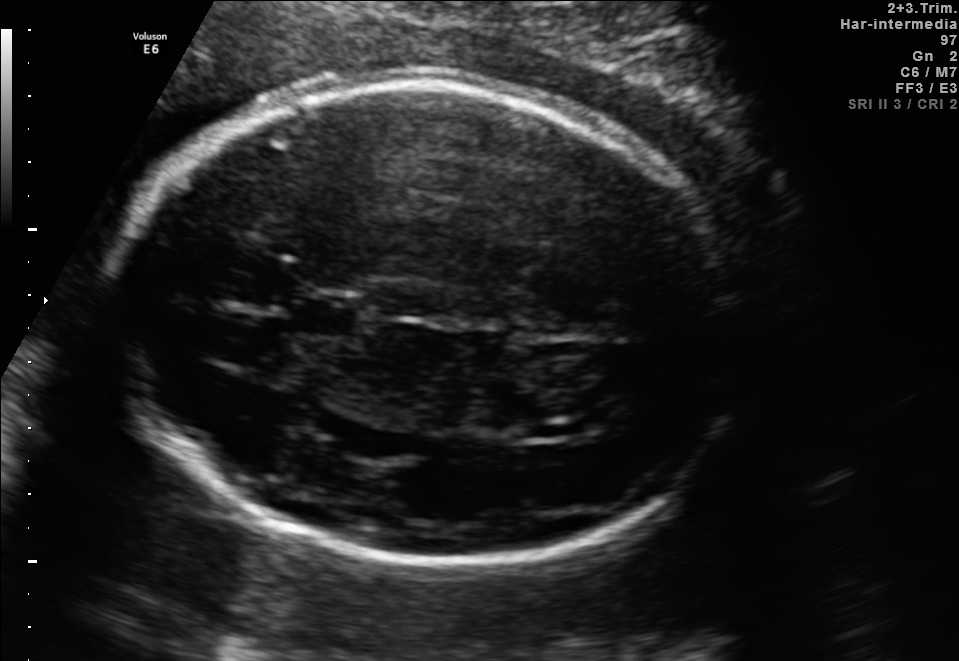
Fetal brain, trans-ventricular plane. Locate the cavum septum pellucidum.

CSP: [280,293,371,339]